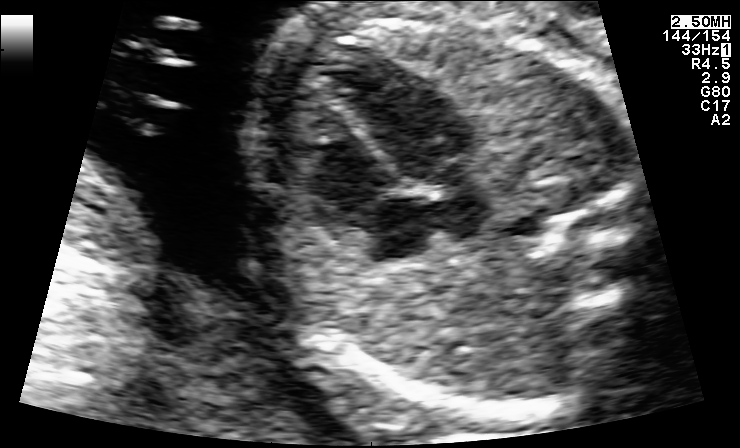
Identify the standard plane in this ultrasound image: fetal abdomen, fetal brain, fetal femur, fetal thorax, maternal cervix, or other. If it's fetal brain and one of the three standard brain planes (trans-thalamic, trans-cerebellum, trans-ventricular), name which.

Fetal thorax